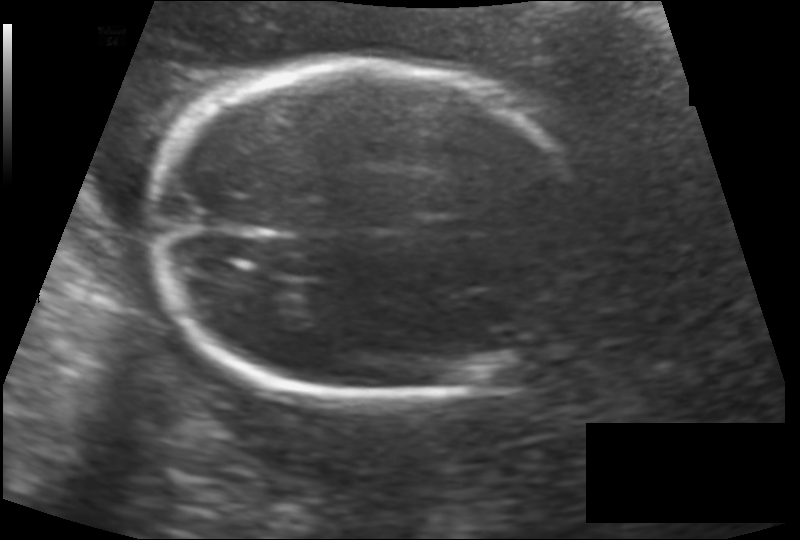
Estimate the fetal head circumference from this 2D ultrasound. Image width: 117.4 mm.

Head circumference: 182.5 mm.